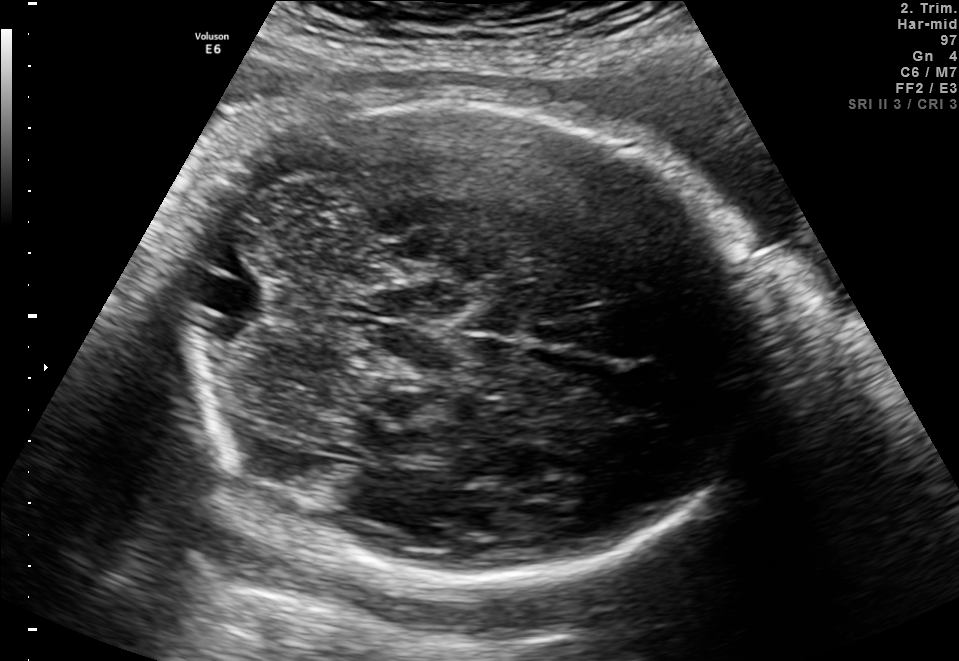
Fetal brain, trans-cerebellum plane. Where is the fetal head?

Head bounding box: [167,98,762,575]